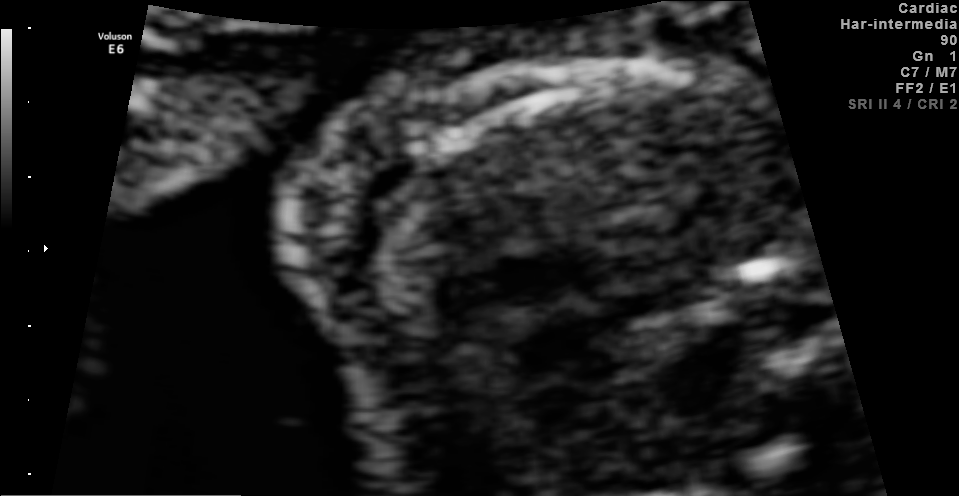
Identify the standard plane in this ultrasound image: fetal abdomen, fetal brain, fetal femur, fetal thorax, maternal cervix, or other. If it's fetal brain and one of the three standard brain planes (trans-thalamic, trans-cerebellum, trans-ventricular), name which.

Other